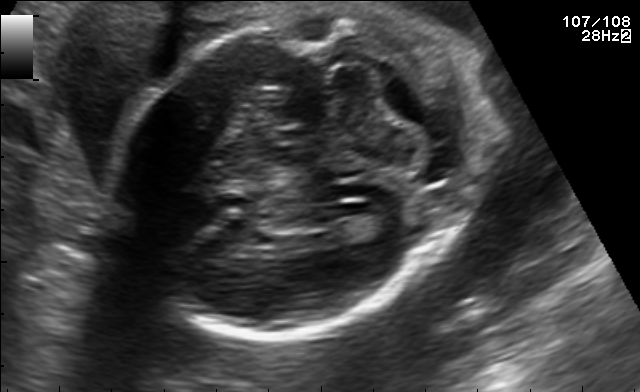
Fetal brain, trans-cerebellum plane. Give [x1,y1,x2,y2] bounding boxes for each visible structure among: fetal head, CSP, LV.

Head: [113,8,489,334]